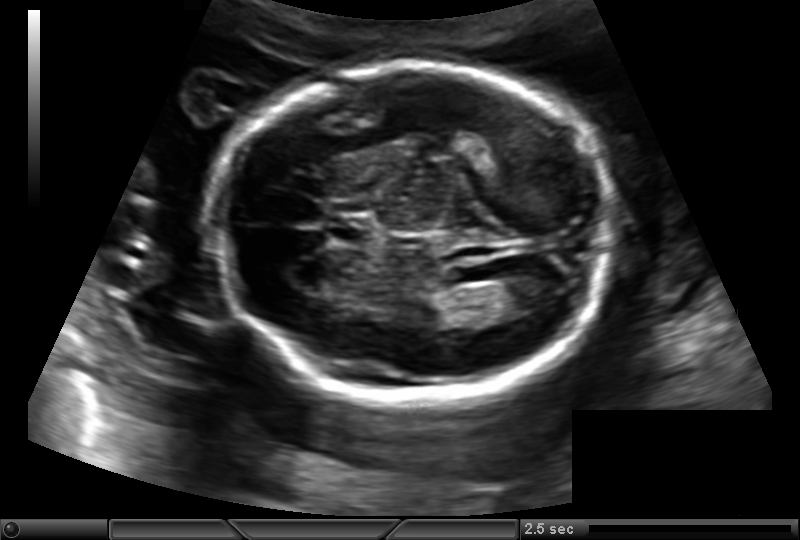
Fetal head ultrasound. Image width: 116.2 mm. Where is the fetal head?

Head bounding box: [213,65,619,396]